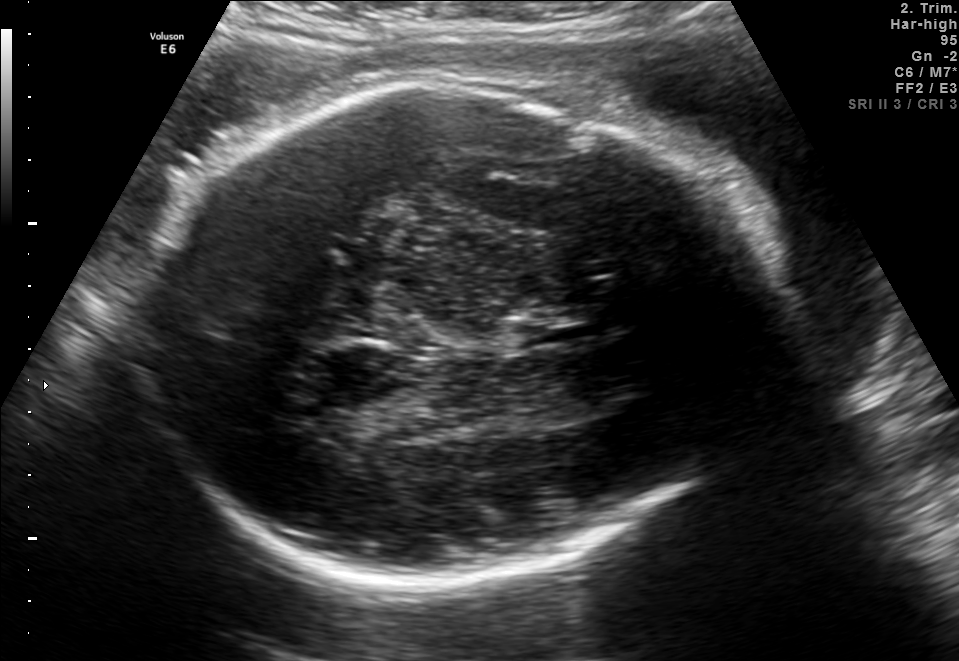
Fetal brain, trans-thalamic plane. Where is the fetal head?

Head bounding box: [130,78,765,585]